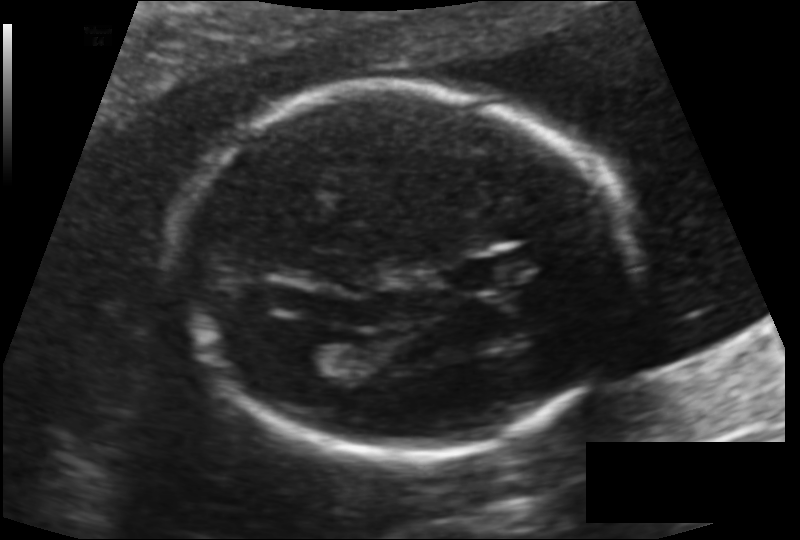
Fetal head ultrasound. Image width: 104.6 mm. Give [x1,y1,x2,y2] bounding boxes for each visible structure among: fetal head, CSP, LV.

Head: [190,92,628,457]
CSP: [445,252,521,297]
Lateral ventricle: [298,343,359,379]